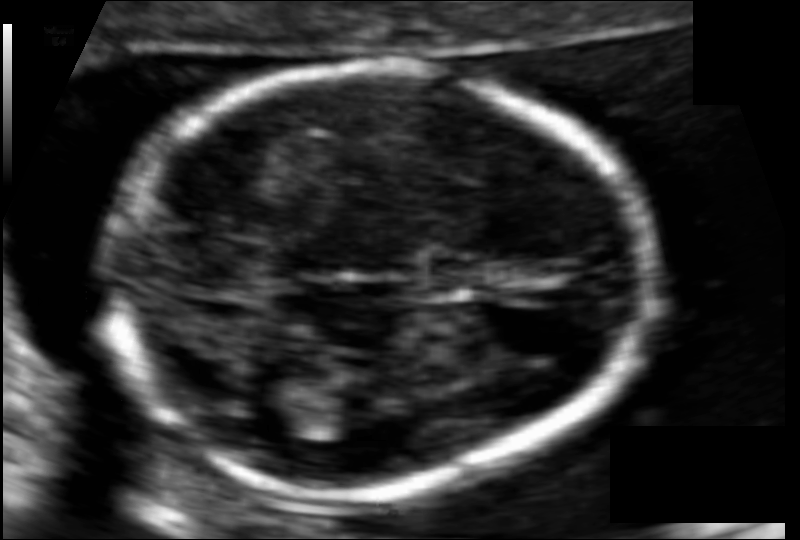
Measure the fetal head circumference shown in this ultrasound image. Image width: 67.6 mm.

Head circumference: 137.3 mm.